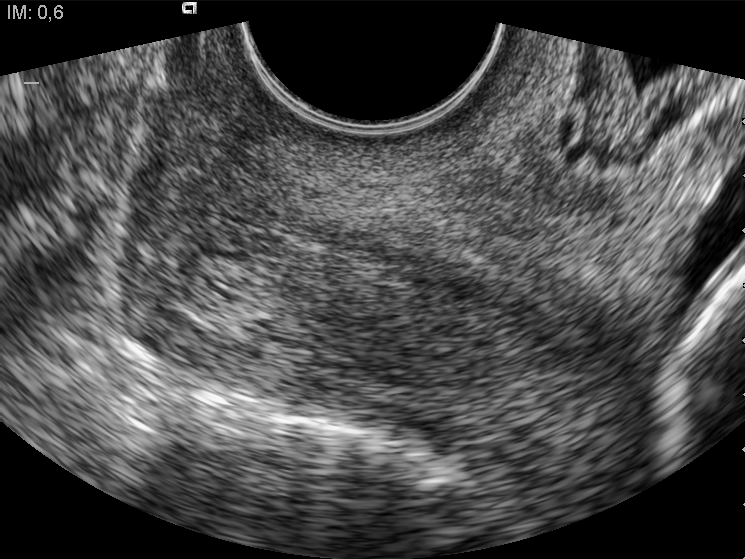
Classify this ultrasound image as one of these — fetal abdomen, fetal brain, fetal femur, fetal thorax, maternal cervix, or other. If it's fetal brain and one of the three standard brain planes (trans-thalamic, trans-cerebellum, trans-ventricular), name which.

Maternal cervix